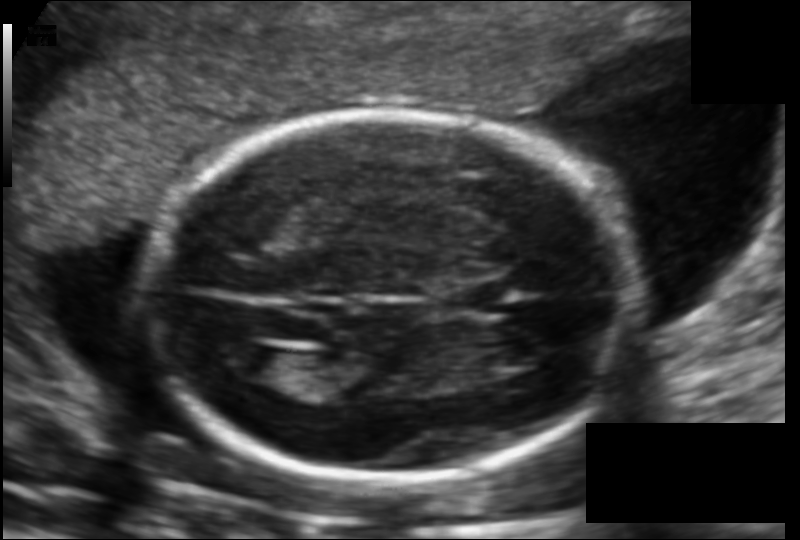
Fetal head ultrasound. Image width: 98.4 mm. Where is the fetal head?

Head bounding box: [144,113,631,481]